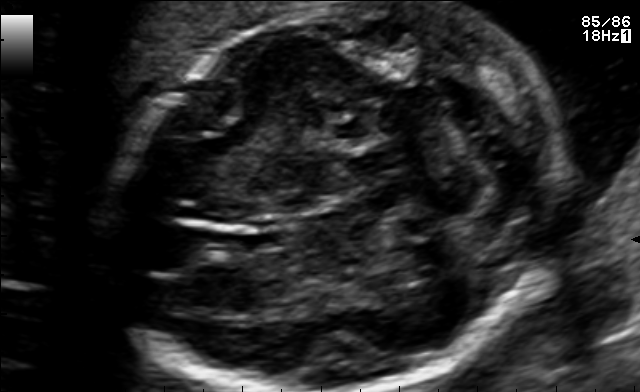
Classify this ultrasound image as one of these — fetal abdomen, fetal brain, fetal femur, fetal thorax, maternal cervix, or other. If it's fetal brain and one of the three standard brain planes (trans-thalamic, trans-cerebellum, trans-ventricular), name which.

Fetal brain (trans-cerebellum plane)